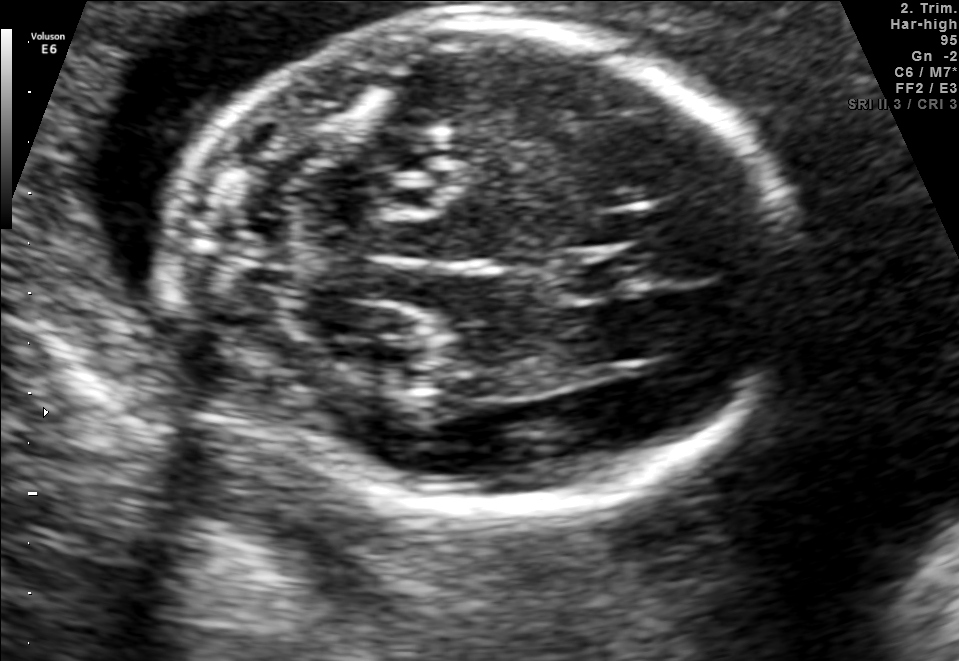
In this fetal brain, trans-cerebellum plane, give bounding boxes for the head outline, cavum septum pellucidum (CSP), and lateral ventricle (LV), where visible.

Head: [178,18,785,511]
CSP: [551,244,649,303]